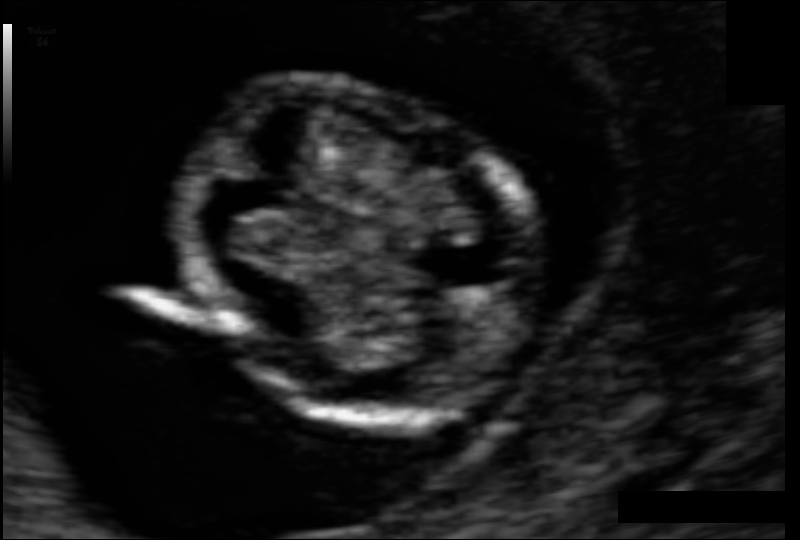
Measure the fetal head circumference shown in this ultrasound image. Image width: 47.3 mm.

Head circumference: 67.5 mm.